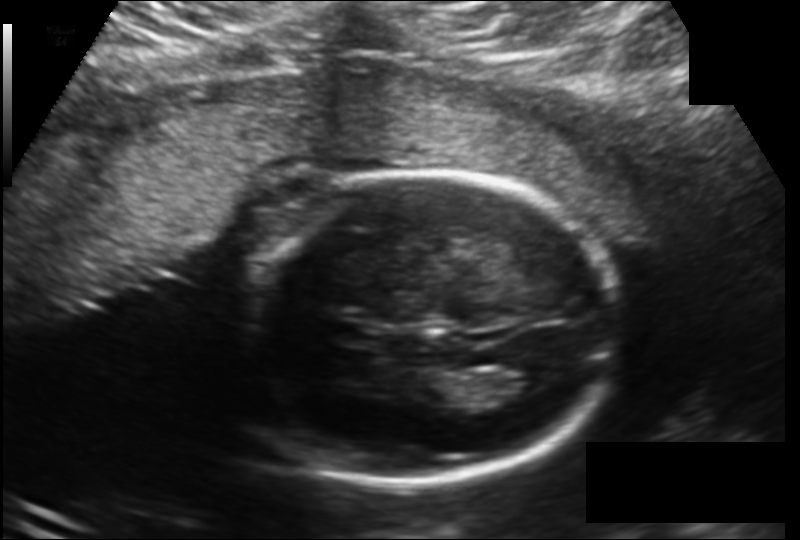
Measure the fetal head circumference shown in this ultrasound image. Image width: 132.4 mm.

Head circumference: 181.6 mm.